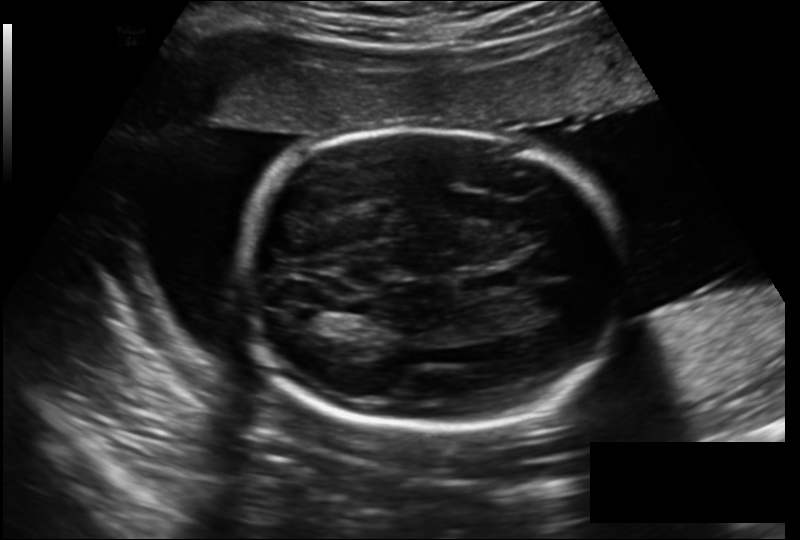
Fetal head ultrasound. Image width: 164.7 mm. Locate the lateral ventricle.

Lateral ventricle: [283,305,323,332]